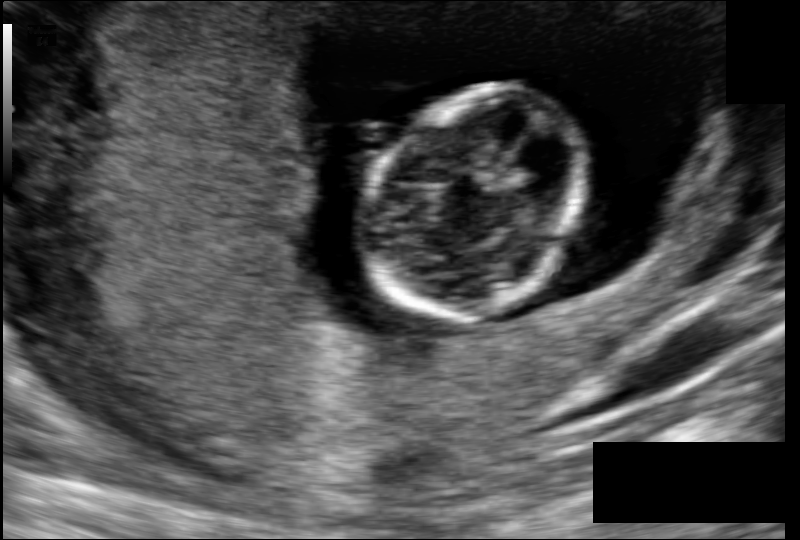
In this fetal head ultrasound, give bounding boxes for the head outline, cavum septum pellucidum (CSP), and lateral ventricle (LV), where visible. Image width: 86.3 mm.

Head: [360,86,588,324]